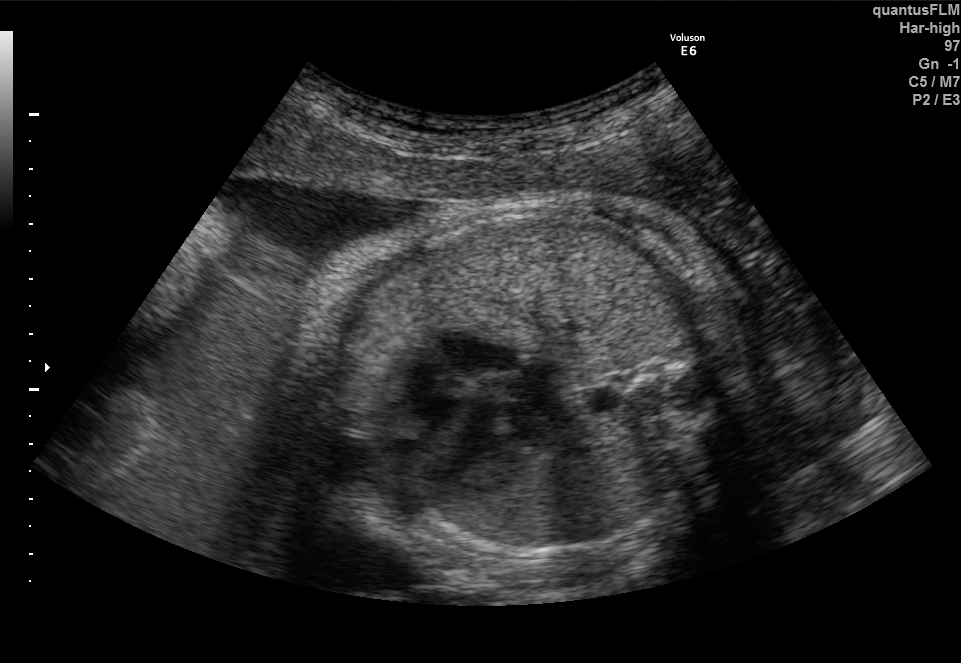
This is a 2D ultrasound frame. Does it show fetal abdomen, fetal brain, fetal femur, fetal thorax, maternal cervix, or other? If it's fetal brain and one of the three standard brain planes (trans-thalamic, trans-cerebellum, trans-ventricular), name which.

Fetal thorax